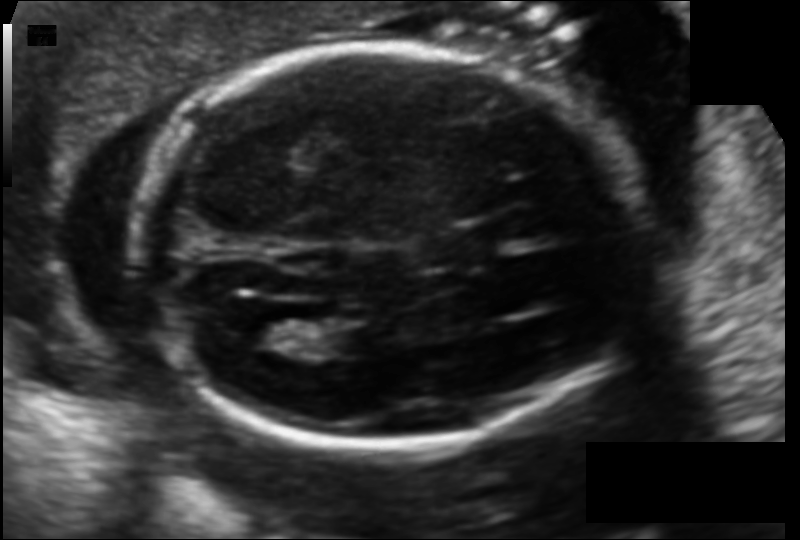
In this fetal head ultrasound, give the bounding box of the fetal head. Image width: 96.5 mm.

[137,45,633,451]